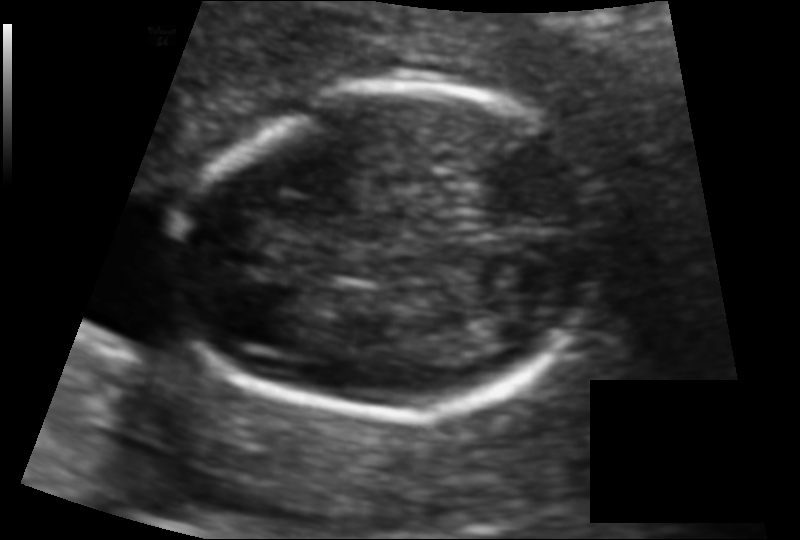
In this fetal head ultrasound, give bounding boxes for the head outline, cavum septum pellucidum (CSP), and lateral ventricle (LV), where visible. Image width: 76.2 mm.

Head: [176,86,602,415]